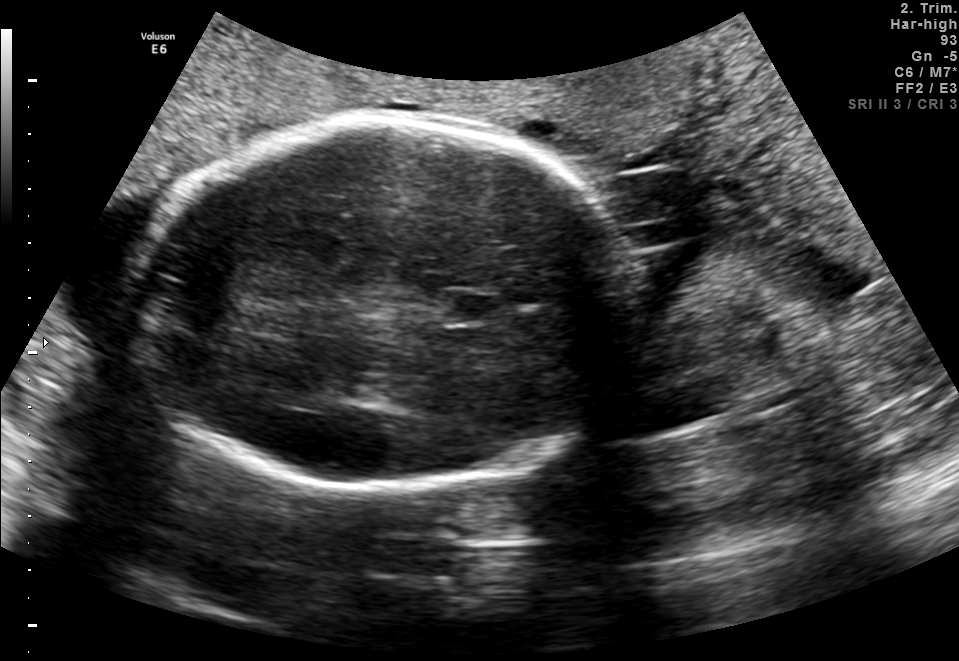
In this fetal brain, trans-thalamic plane, give bounding boxes for the head outline, cavum septum pellucidum (CSP), and lateral ventricle (LV), where visible.

Head: [129,119,628,484]
CSP: [444,295,498,322]